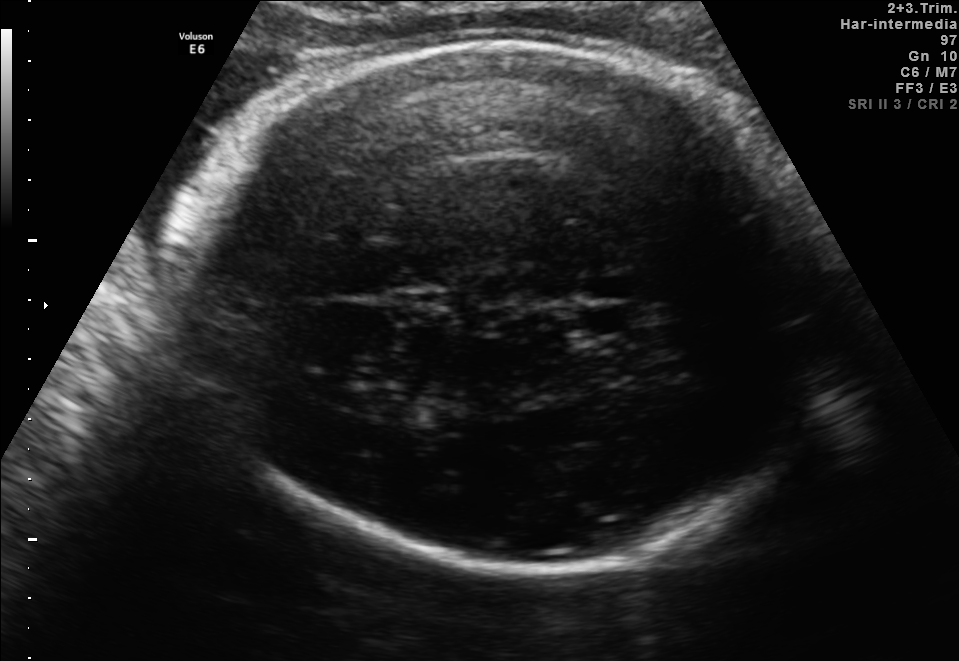
Fetal brain, trans-thalamic plane. Give [x1,y1,x2,y2] bounding boxes for each visible structure among: fetal head, CSP, LV.

Head: [197,38,836,569]
CSP: [580,304,629,337]